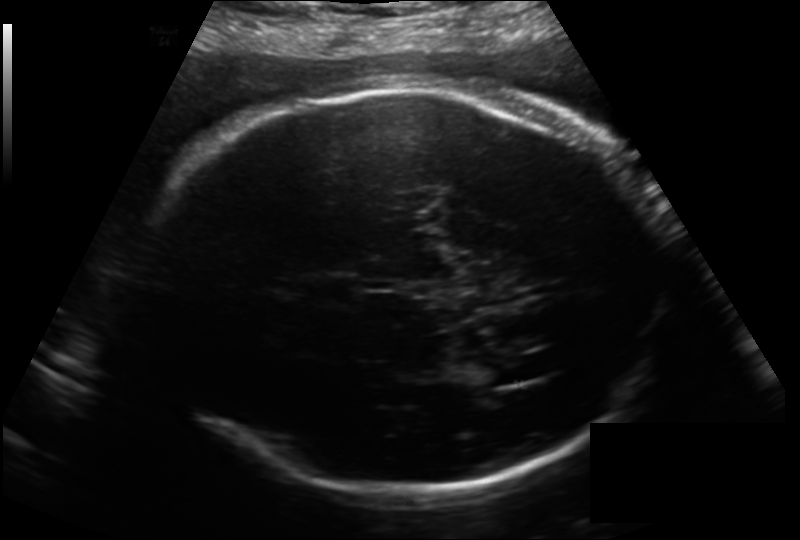
Fetal head ultrasound. Image width: 171.3 mm. Give [x1,y1,x2,y2] bounding boxes for each visible structure among: fetal head, CSP, LV.

Head: [148,84,660,500]
CSP: [297,274,358,304]
Lateral ventricle: [461,353,527,393]